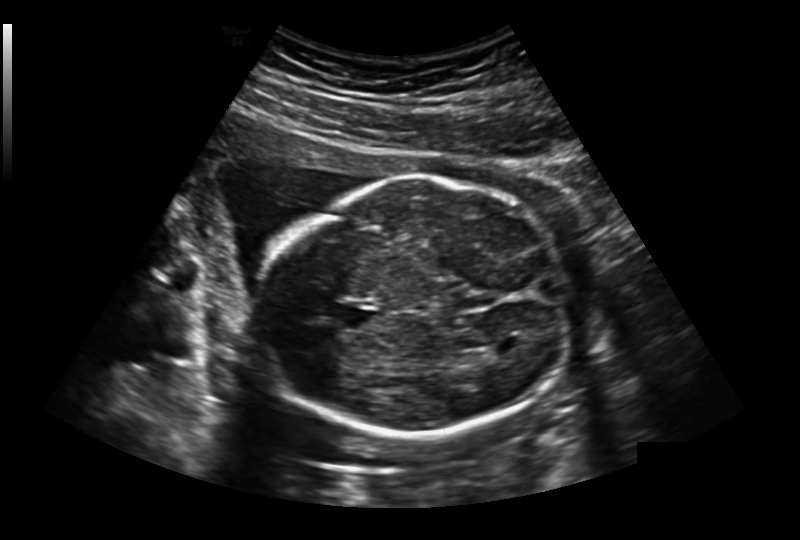
Estimate the fetal head circumference from this 2D ultrasound. Image width: 188.6 mm.

Head circumference: 213.2 mm.